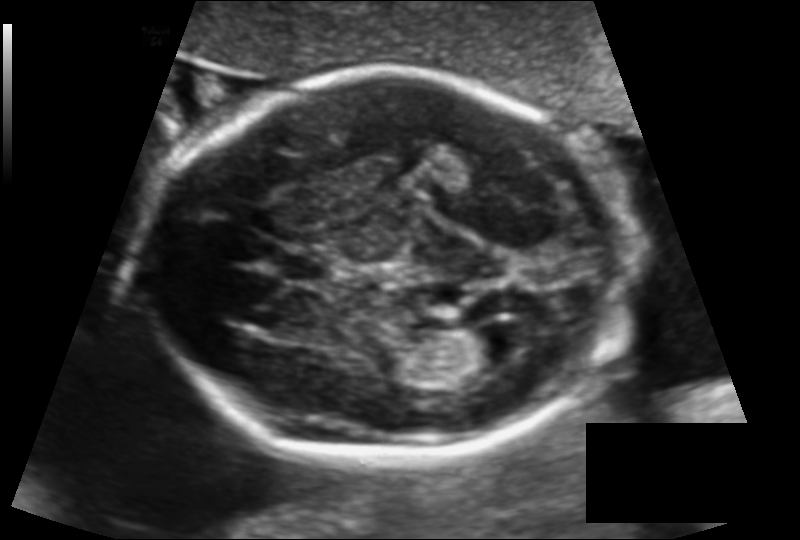
From this fetal ultrasound, estimate the head circumference (image width 103.5 mm).

Head circumference: 180.4 mm.